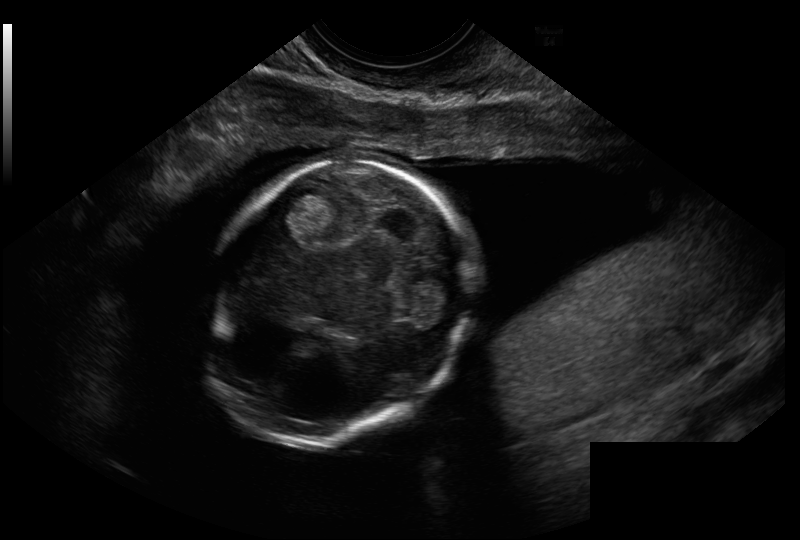
Fetal head ultrasound. Image width: 91.5 mm. Where is the fetal head?

Head bounding box: [204,161,470,448]